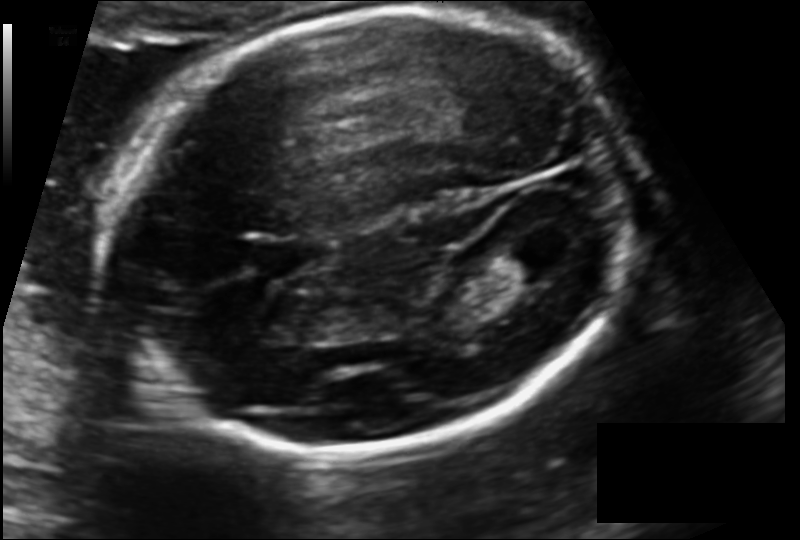
Fetal head ultrasound. Image width: 105.5 mm. Locate the lateral ventricle.

Lateral ventricle: [497,221,579,292]